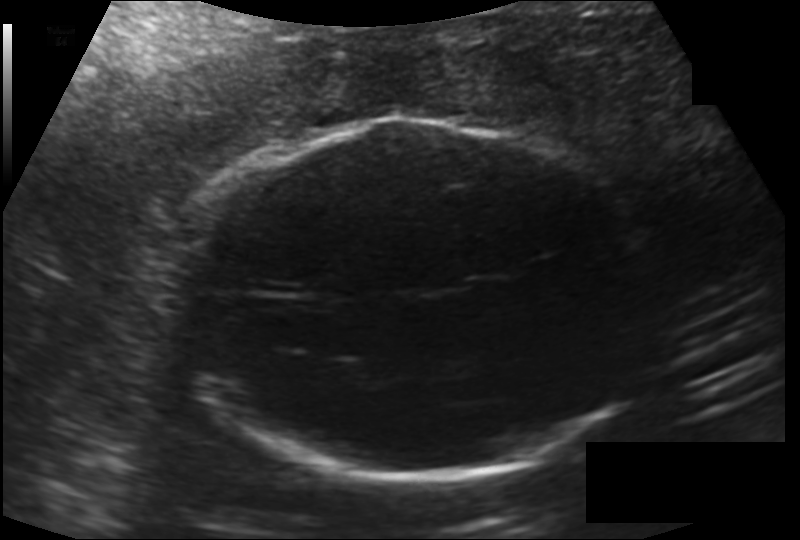
In this fetal head ultrasound, give bounding boxes for the head outline, cavum septum pellucidum (CSP), and lateral ventricle (LV), where visible. Image width: 140.8 mm.

Head: [169,119,653,475]